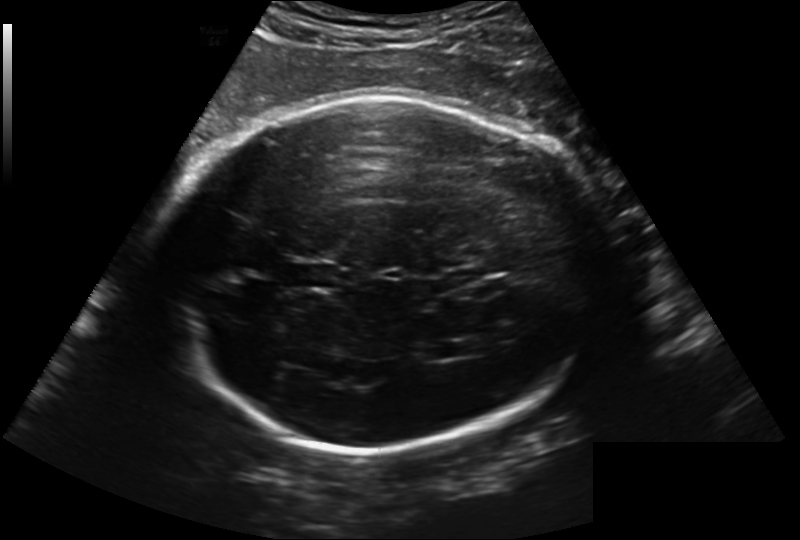
Measure the fetal head circumference shown in this ultrasound image. Image width: 192.7 mm.

Head circumference: 301.3 mm.